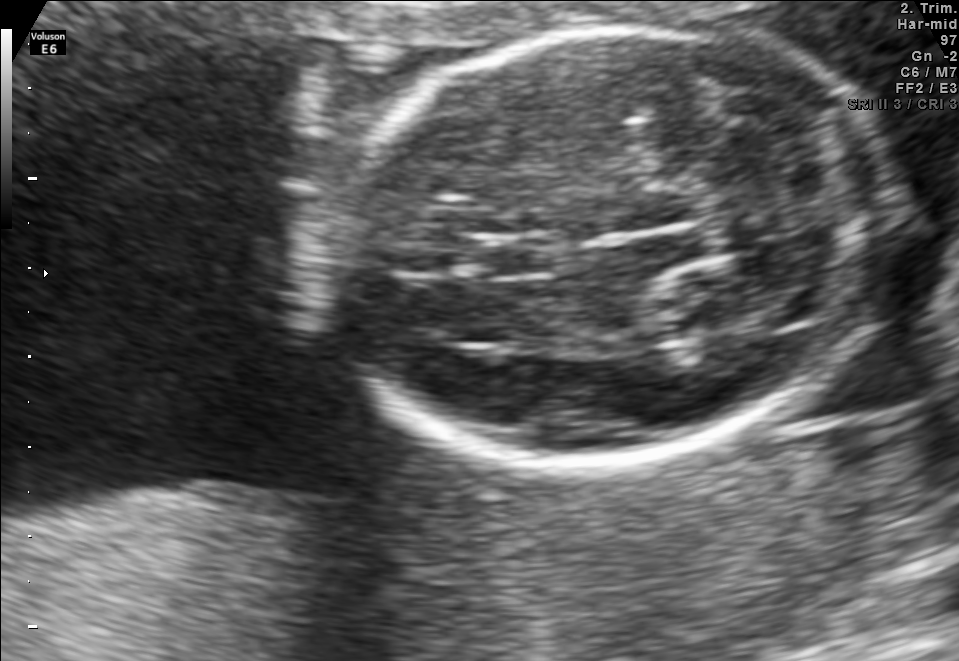
Fetal brain, trans-thalamic plane. Give [x1,y1,x2,y2] bounding boxes for each visible structure among: fetal head, CSP, LV.

Head: [317,30,898,461]
CSP: [475,236,559,276]